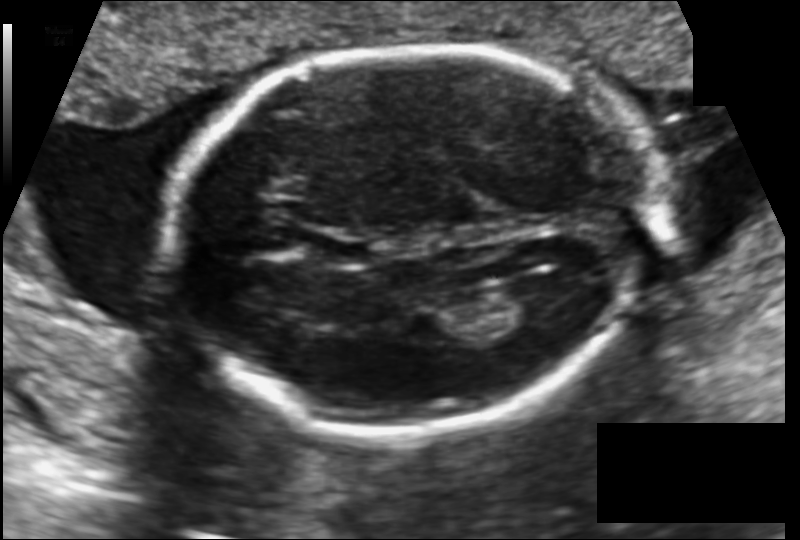
Fetal head ultrasound. Image width: 106.0 mm. Locate the fetal head and, if visible, the cavum septum pellucidum (CSP) and lateral ventricle (LV). Give bounding boxes as [x1,y1,x2,y2].

Head: [170,47,650,435]
CSP: [311,231,374,269]
Lateral ventricle: [490,272,572,332]